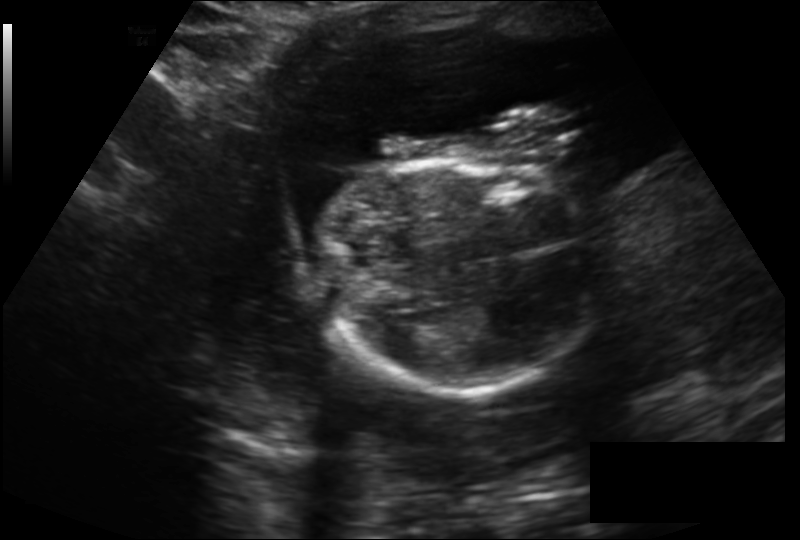
Estimate the fetal head circumference from this 2D ultrasound. Image width: 155.8 mm.

Head circumference: 160.8 mm.